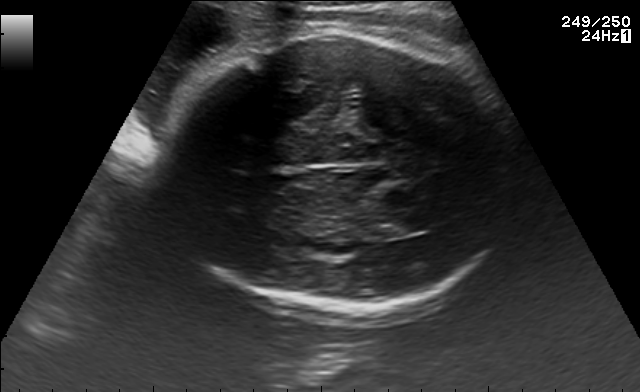
Fetal brain, trans-thalamic plane. Where is the fetal head?

Head bounding box: [162,34,521,308]